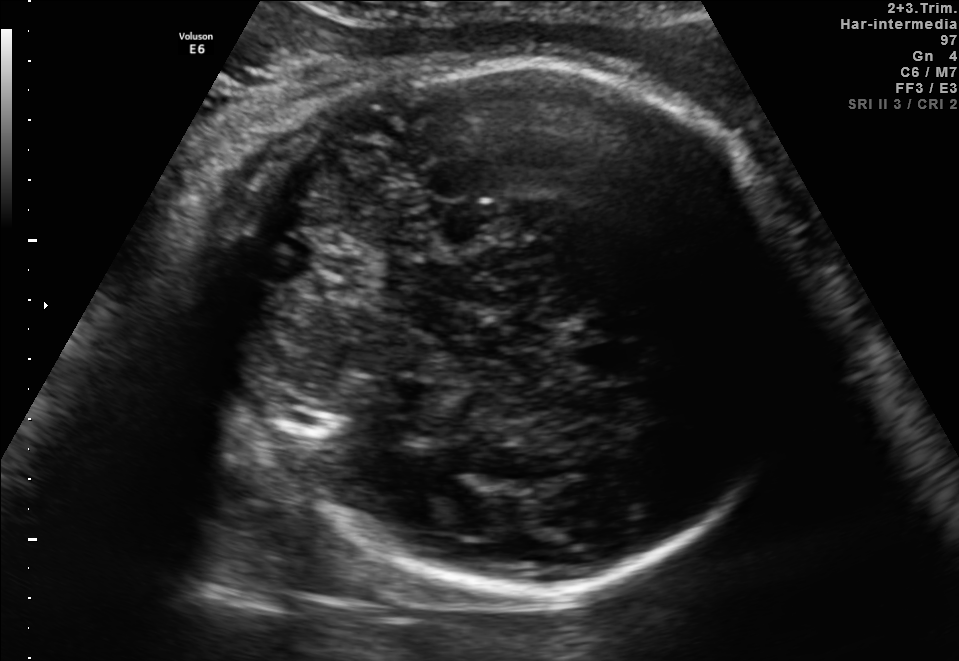
In this fetal brain, trans-thalamic plane, give the bounding box of the fetal head.

[255,54,798,605]